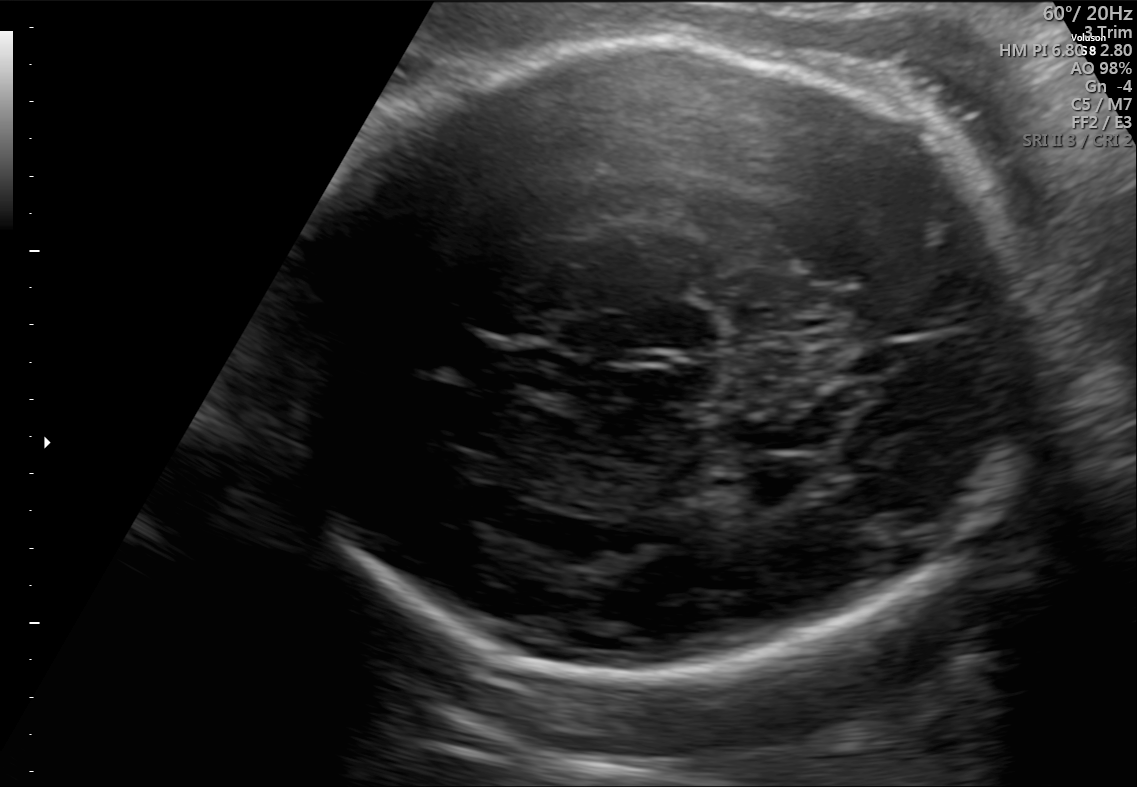
Fetal brain, trans-thalamic plane. Give [x1,y1,x2,y2] bounding boxes for each visible structure among: fetal head, CSP, LV.

Head: [270,39,1030,676]